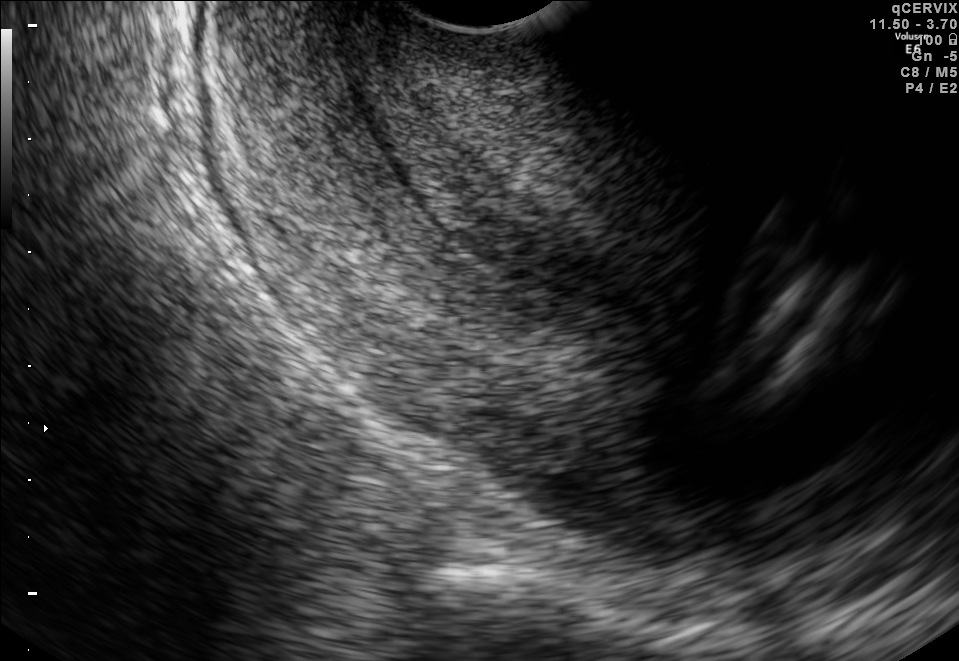
Which standard ultrasound plane is shown: fetal abdomen, fetal brain, fetal femur, fetal thorax, maternal cervix, or other? If it's fetal brain and one of the three standard brain planes (trans-thalamic, trans-cerebellum, trans-ventricular), name which.

Maternal cervix